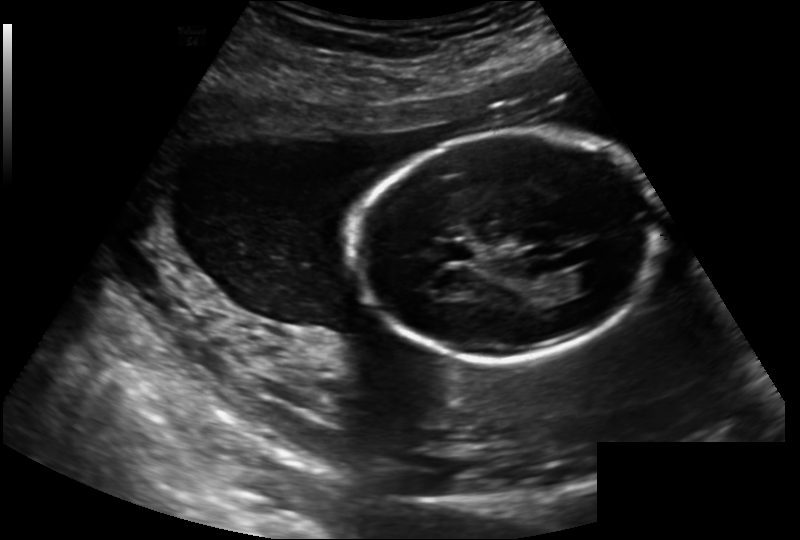
Fetal head ultrasound. Image width: 161.7 mm. Where is the cavum septum pellucidum?

CSP bounding box: [431,237,475,265]